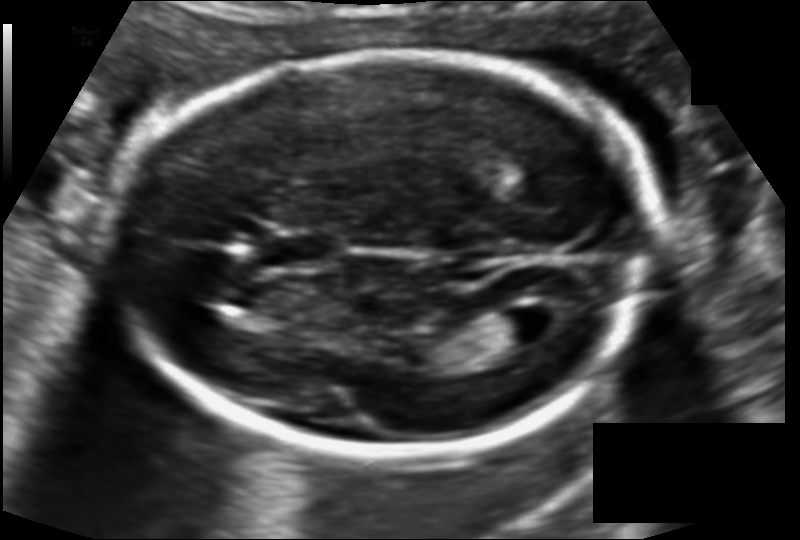
In this fetal head ultrasound, give the bounding box of the fetal head. Image width: 92.2 mm.

[108,53,653,451]